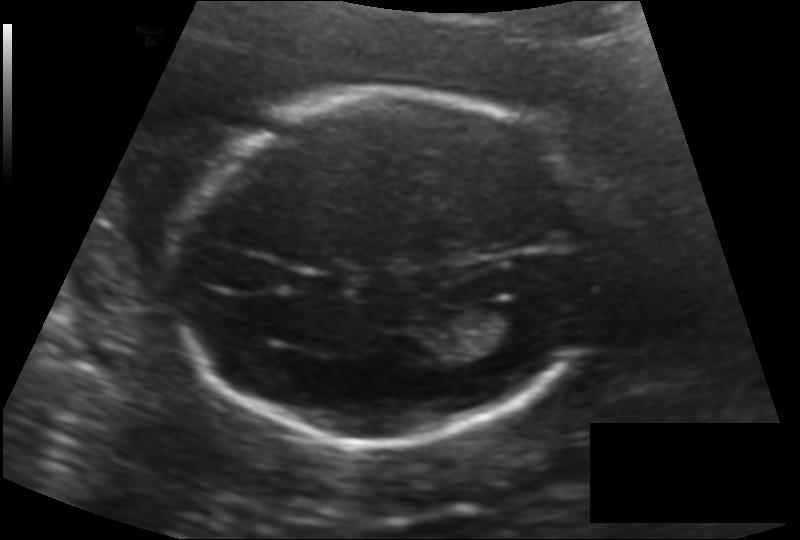
From this fetal ultrasound, estimate the head circumference (image width 112.2 mm).

Head circumference: 176.6 mm.